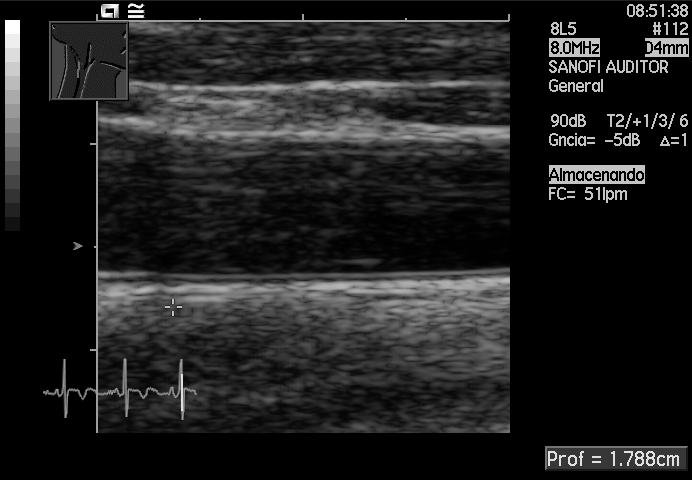
Classify this ultrasound image as one of these — fetal abdomen, fetal brain, fetal femur, fetal thorax, maternal cervix, or other. If it's fetal brain and one of the three standard brain planes (trans-thalamic, trans-cerebellum, trans-ventricular), name which.

Other